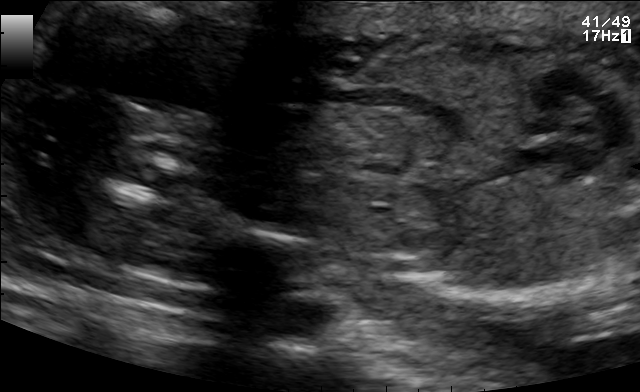
This is a 2D ultrasound frame. Does it show fetal abdomen, fetal brain, fetal femur, fetal thorax, maternal cervix, or other? If it's fetal brain and one of the three standard brain planes (trans-thalamic, trans-cerebellum, trans-ventricular), name which.

Other